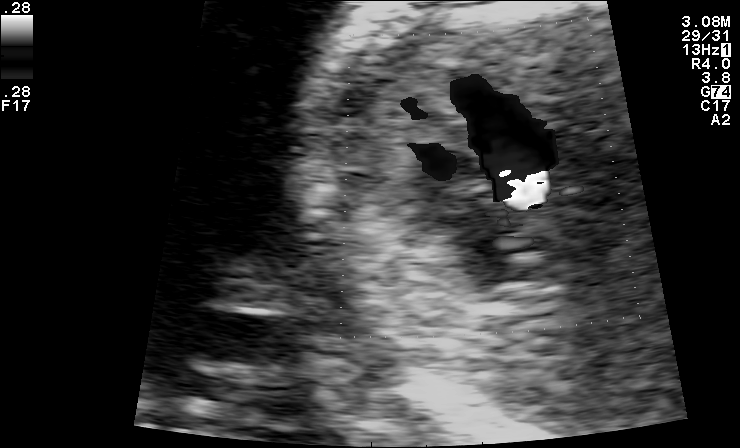
This is a 2D ultrasound frame. Does it show fetal abdomen, fetal brain, fetal femur, fetal thorax, maternal cervix, or other? If it's fetal brain and one of the three standard brain planes (trans-thalamic, trans-cerebellum, trans-ventricular), name which.

Other